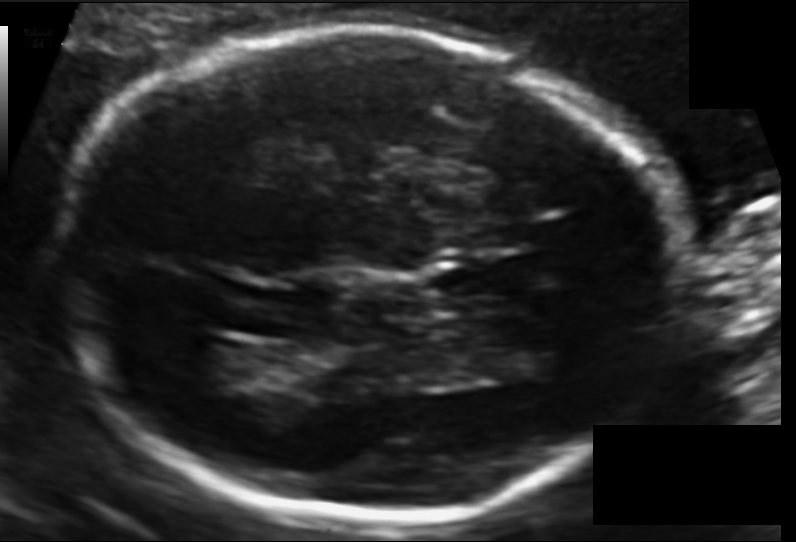
Fetal head ultrasound. Image width: 95.4 mm. Locate the fetal head.

Head: [52,27,684,517]